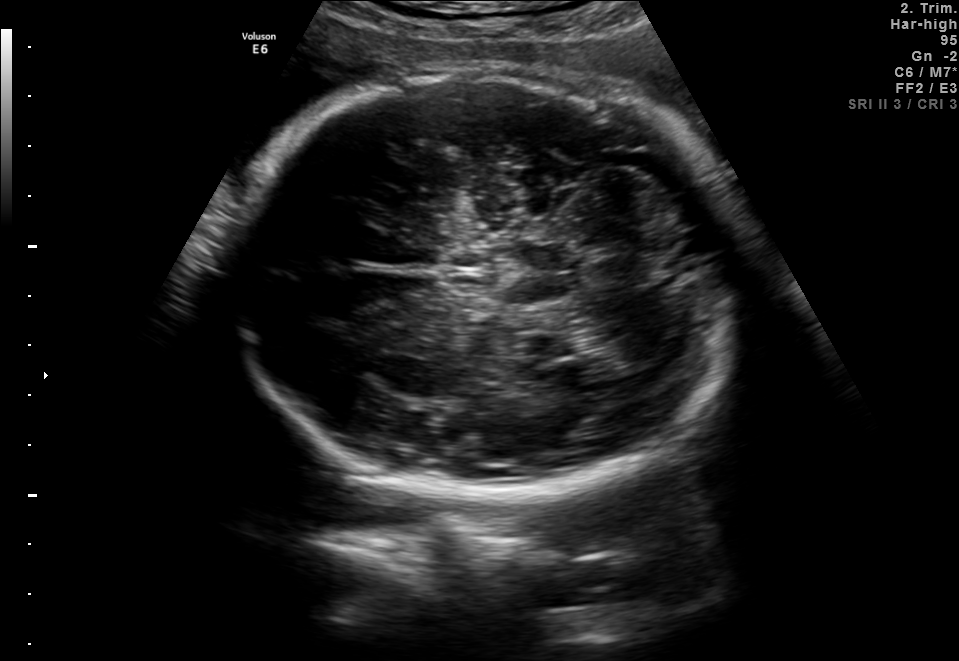
Fetal brain, trans-cerebellum plane. Where is the fetal head?

Head bounding box: [233,69,736,496]